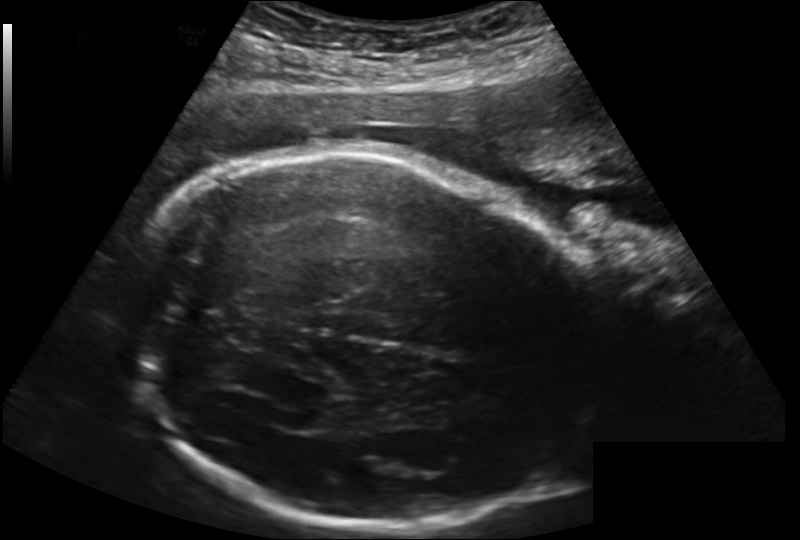
From this fetal ultrasound, estimate the head circumference (image width 161.7 mm).

Head circumference: 278.4 mm.